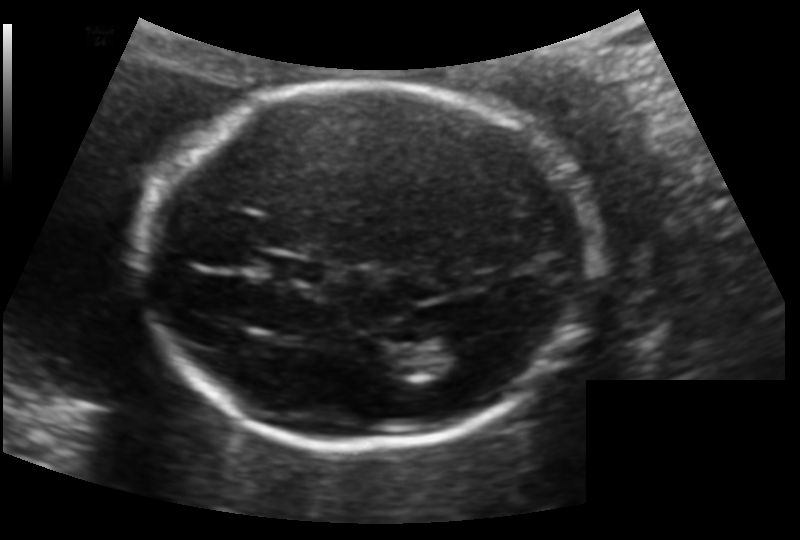
From this fetal ultrasound, estimate the head circumference (image width 106.4 mm).

Head circumference: 177.9 mm.